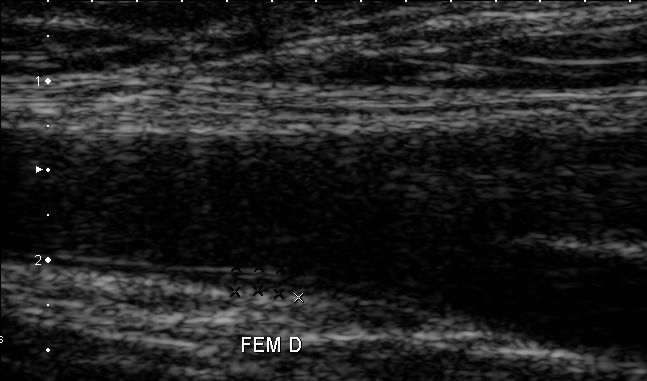
This is a 2D ultrasound frame. Does it show fetal abdomen, fetal brain, fetal femur, fetal thorax, maternal cervix, or other? If it's fetal brain and one of the three standard brain planes (trans-thalamic, trans-cerebellum, trans-ventricular), name which.

Other